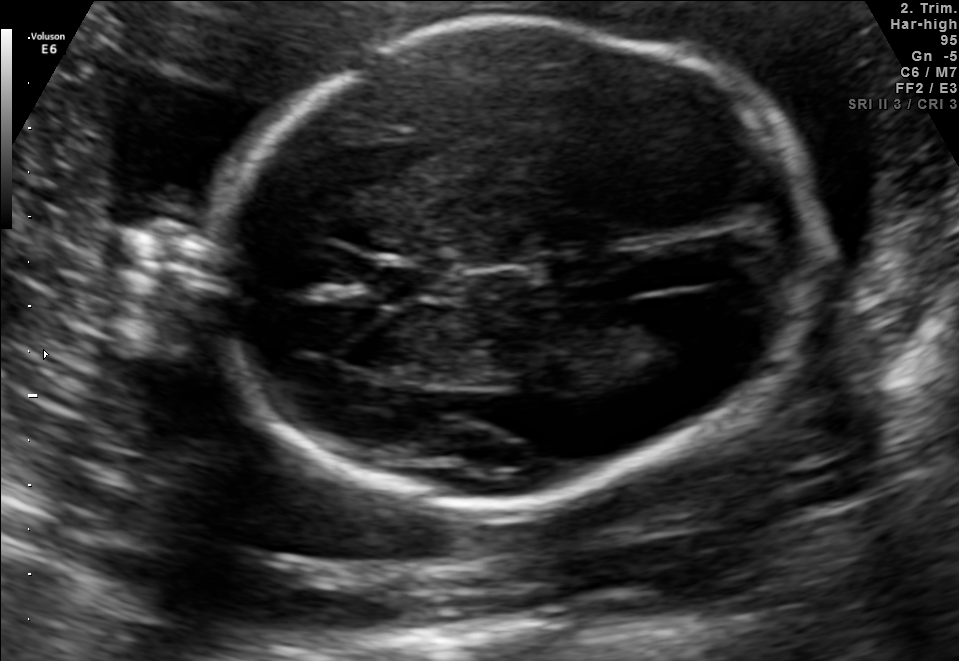
Fetal brain, trans-ventricular plane. Give [x1,y1,x2,y2] bounding boxes for each visible structure among: fetal head, CSP, LV.

Head: [197,8,826,521]
CSP: [373,258,463,299]